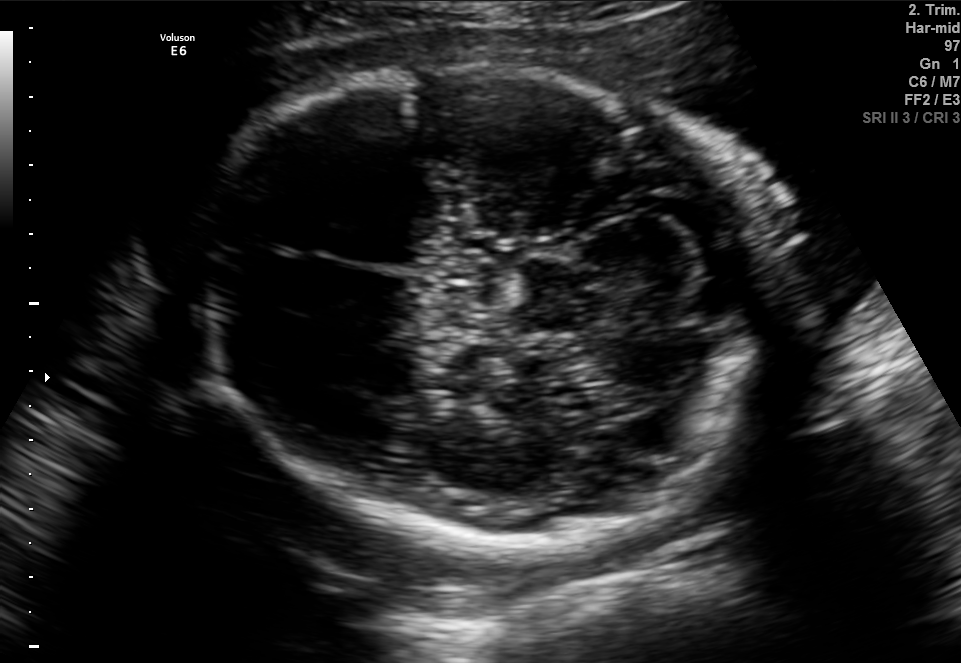
Fetal brain, trans-cerebellum plane. Give [x1,y1,x2,y2] bounding boxes for each visible structure among: fetal head, CSP, LV.

Head: [201,69,784,548]